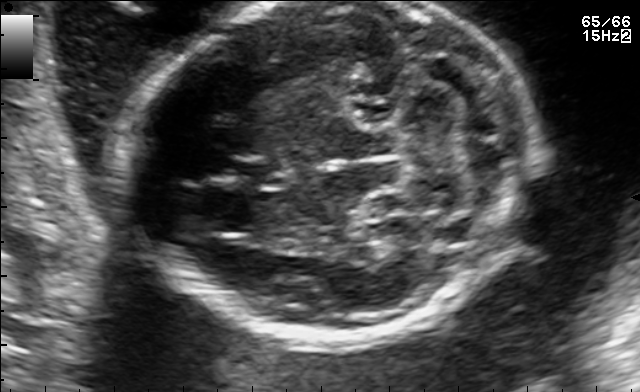
In this fetal brain, trans-cerebellum plane, give bounding boxes for the head outline, cavum septum pellucidum (CSP), and lateral ventricle (LV), where visible.

Head: [129,2,542,343]